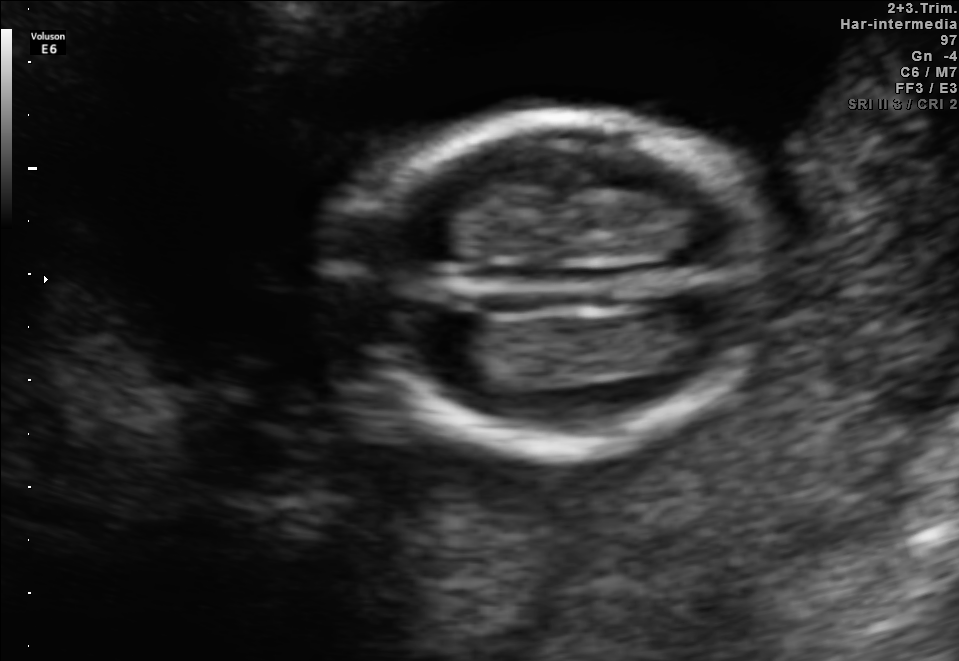
Fetal brain, trans-thalamic plane. Where is the fetal head?

Head bounding box: [331,111,778,450]